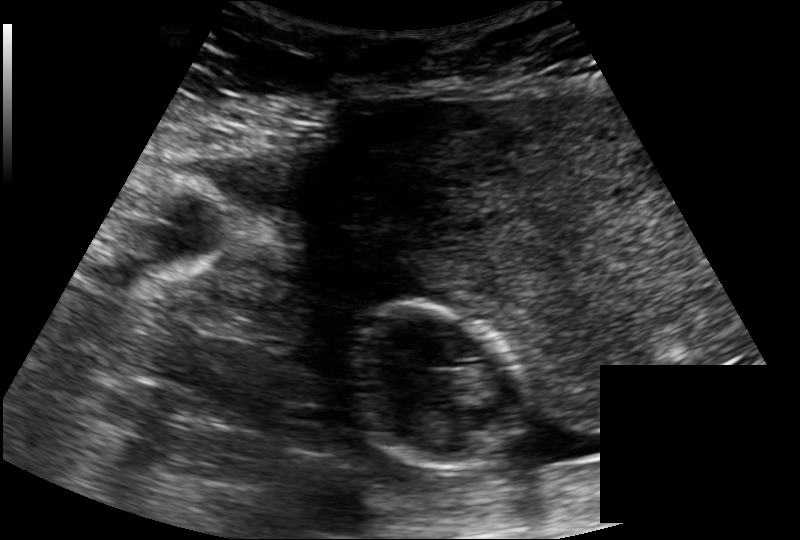
Measure the fetal head circumference shown in this ultrasound image. Image width: 136.5 mm.

Head circumference: 98.2 mm.